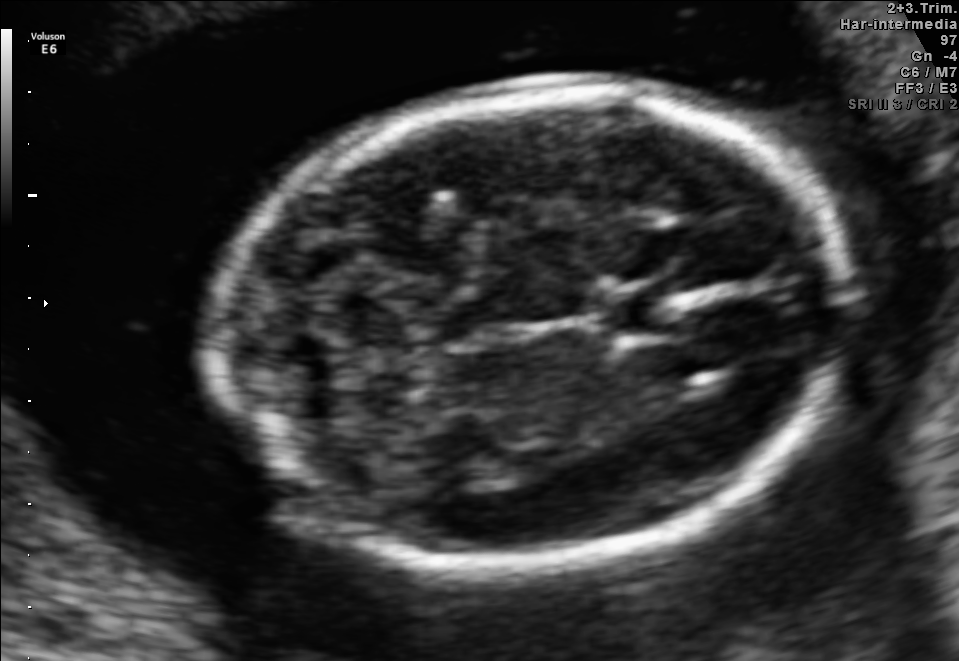
Fetal brain, trans-cerebellum plane. Where is the fetal head?

Head bounding box: [226,85,841,564]